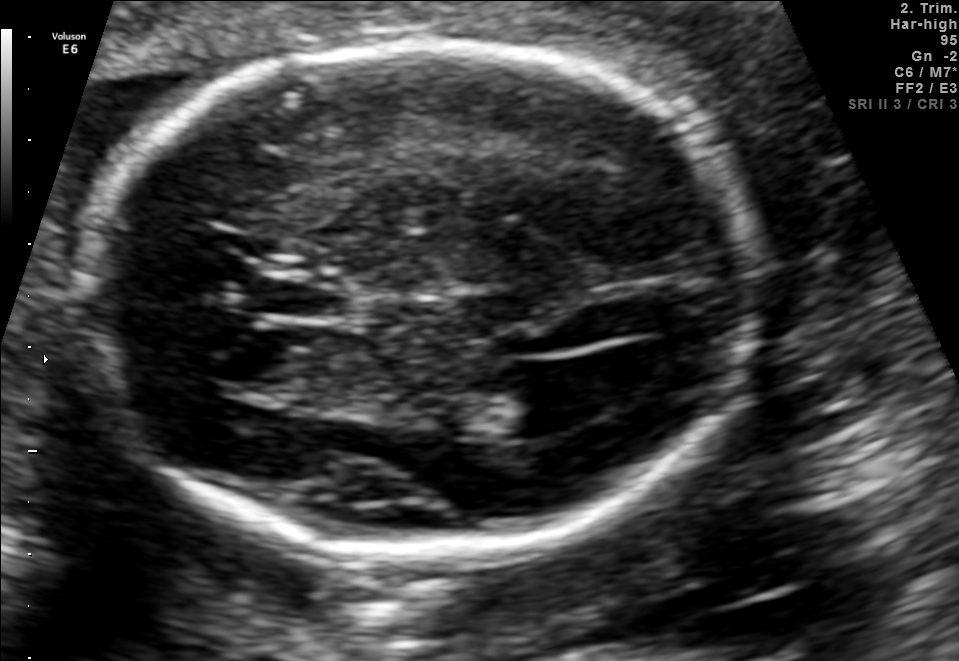
Fetal brain, trans-ventricular plane. Locate the cavum septum pellucidum.

CSP: [248,265,356,326]